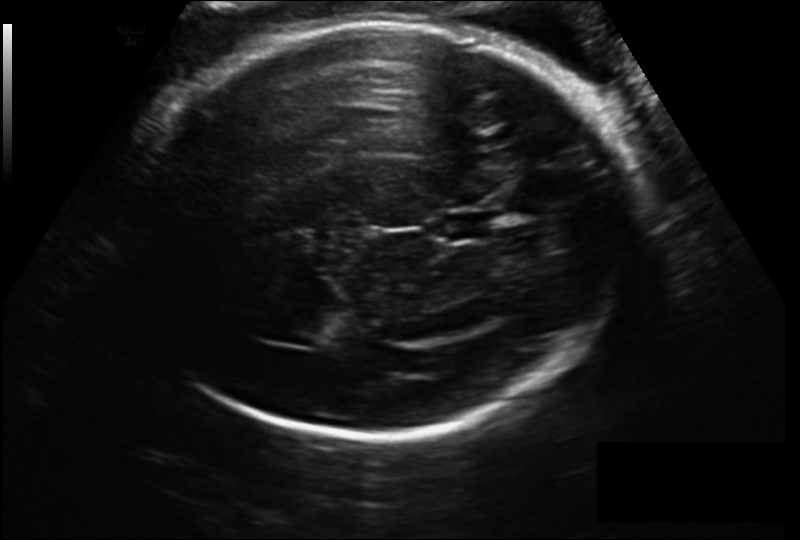
Fetal head ultrasound. Image width: 164.9 mm. Give [x1,y1,x2,y2] bounding boxes for each visible structure among: fetal head, CSP, LV.

Head: [127,20,625,435]
CSP: [432,208,498,244]
Lateral ventricle: [275,309,330,348]